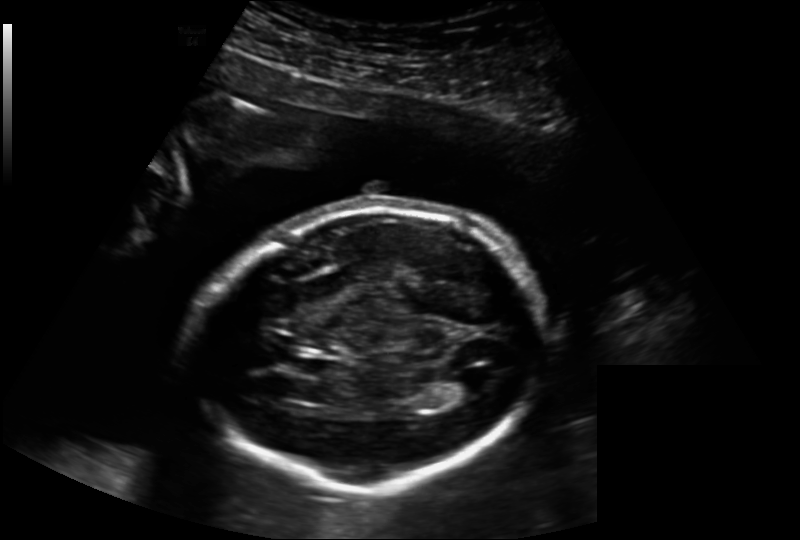
Estimate the fetal head circumference from this 2D ultrasound. Image width: 161.7 mm.

Head circumference: 204.3 mm.